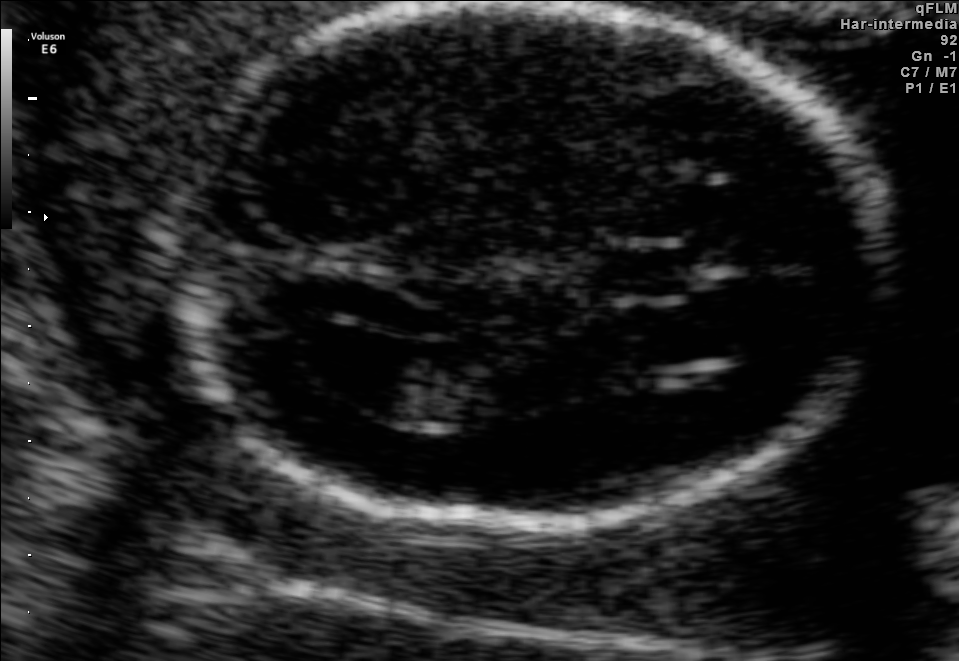
Fetal brain, trans-ventricular plane. Locate the cavum septum pellucidum.

CSP: [600,246,709,297]